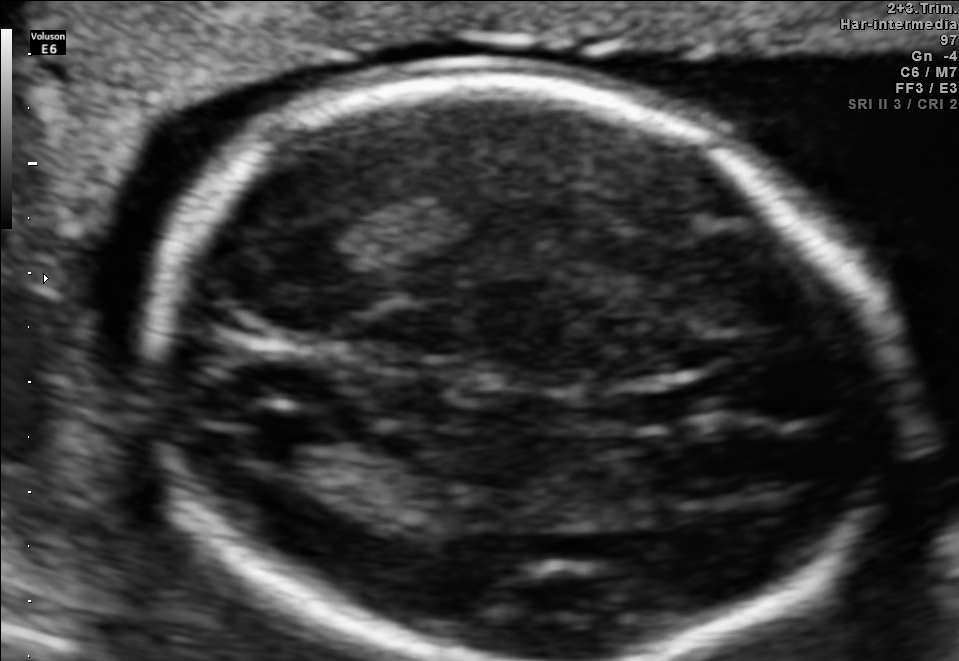
Which standard ultrasound plane is shown: fetal abdomen, fetal brain, fetal femur, fetal thorax, maternal cervix, or other? If it's fetal brain and one of the three standard brain planes (trans-thalamic, trans-cerebellum, trans-ventricular), name which.

Fetal brain (trans-thalamic plane)